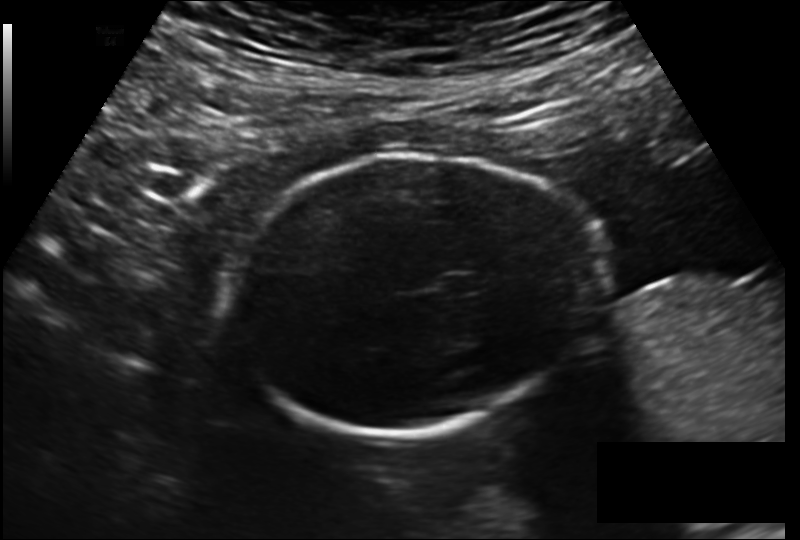
From this fetal ultrasound, estimate the head circumference (image width 142.1 mm).

Head circumference: 189.2 mm.